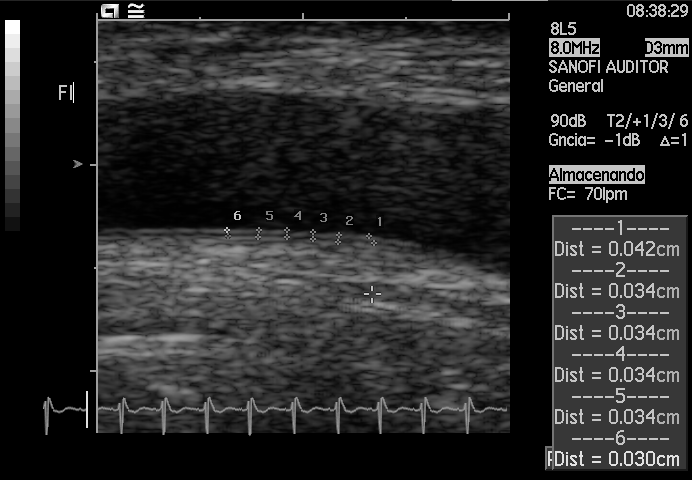
Identify the standard plane in this ultrasound image: fetal abdomen, fetal brain, fetal femur, fetal thorax, maternal cervix, or other. If it's fetal brain and one of the three standard brain planes (trans-thalamic, trans-cerebellum, trans-ventricular), name which.

Other